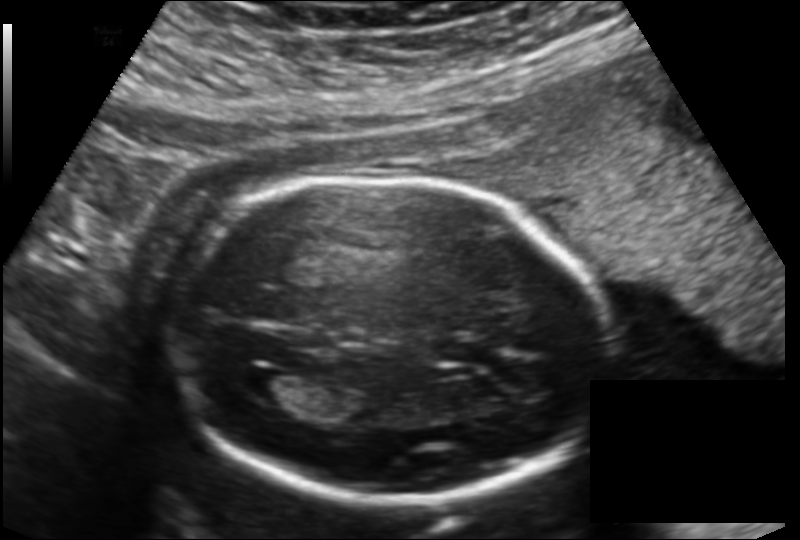
Fetal head ultrasound. Image width: 120.4 mm. Locate the fetal head.

Head: [164,176,604,502]